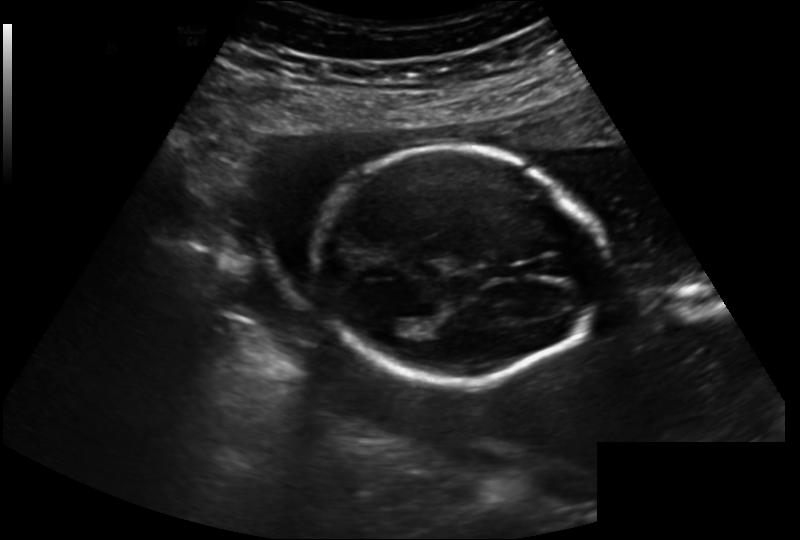
In this fetal head ultrasound, give the bounding box of the fetal head. Image width: 161.6 mm.

[312,146,601,382]